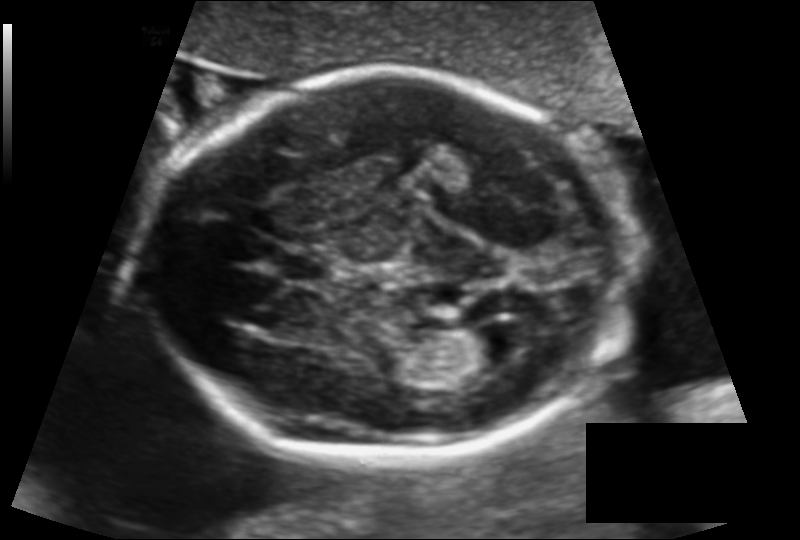
In this fetal head ultrasound, give the bounding box of the lateral ventricle. Image width: 103.5 mm.

[454,317,531,375]